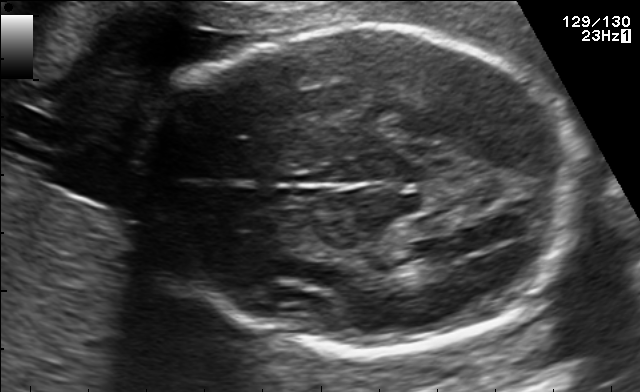
In this fetal brain, trans-ventricular plane, give bounding boxes for the head outline, cavum septum pellucidum (CSP), and lateral ventricle (LV), where visible.

Head: [138,21,590,357]